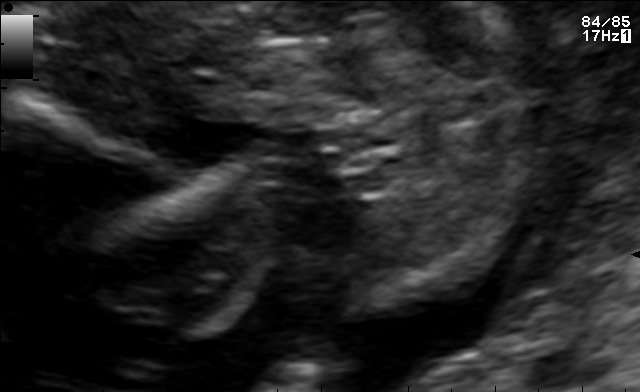
This is a 2D ultrasound frame. Does it show fetal abdomen, fetal brain, fetal femur, fetal thorax, maternal cervix, or other? If it's fetal brain and one of the three standard brain planes (trans-thalamic, trans-cerebellum, trans-ventricular), name which.

Other